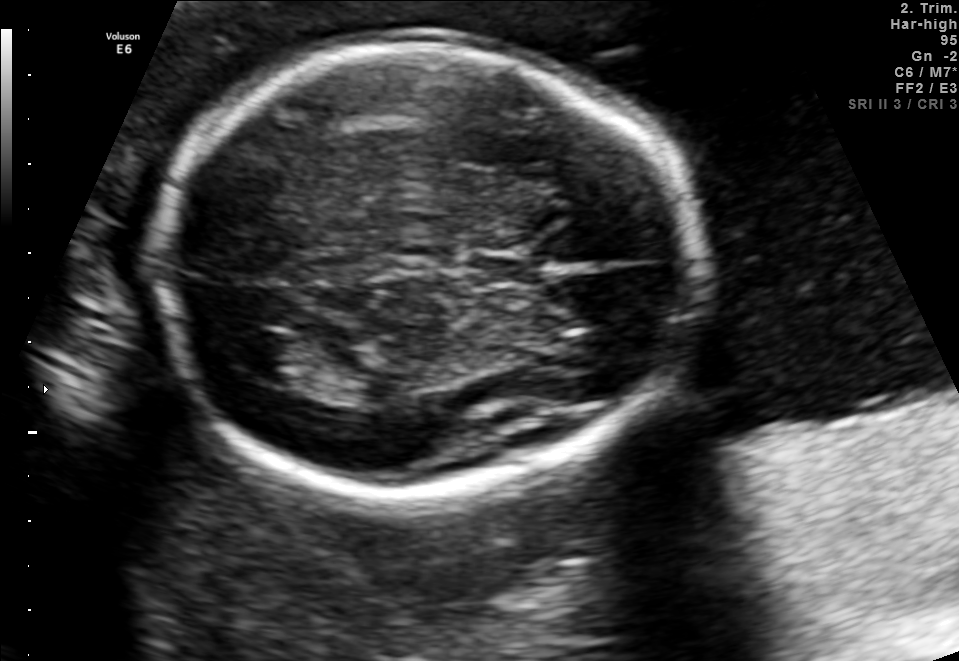
Fetal brain, trans-thalamic plane. Locate the lateral ventricle.

Lateral ventricle: [217,320,303,386]